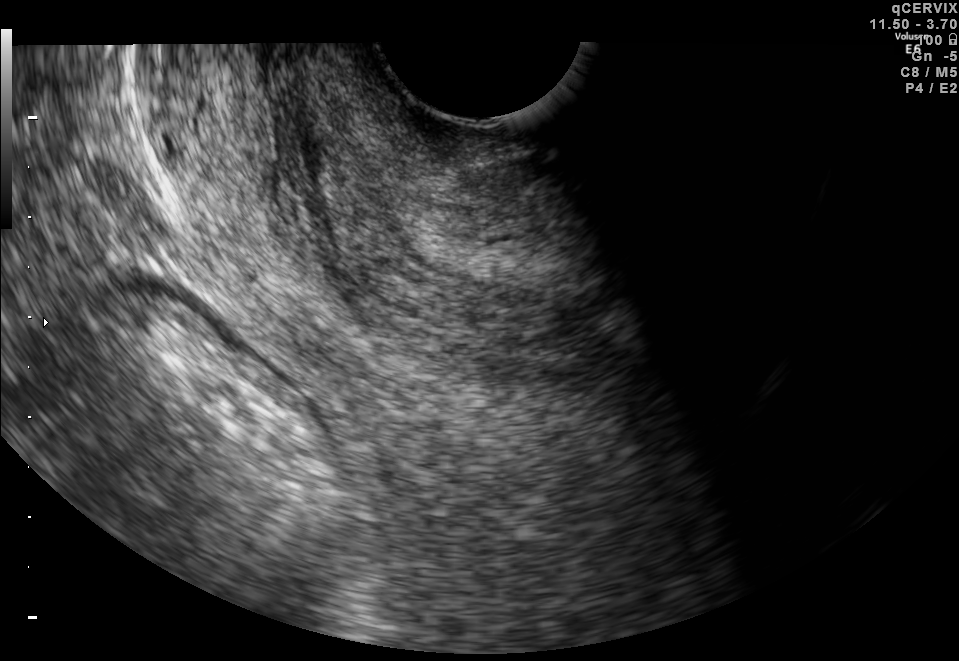
Identify the standard plane in this ultrasound image: fetal abdomen, fetal brain, fetal femur, fetal thorax, maternal cervix, or other. If it's fetal brain and one of the three standard brain planes (trans-thalamic, trans-cerebellum, trans-ventricular), name which.

Maternal cervix